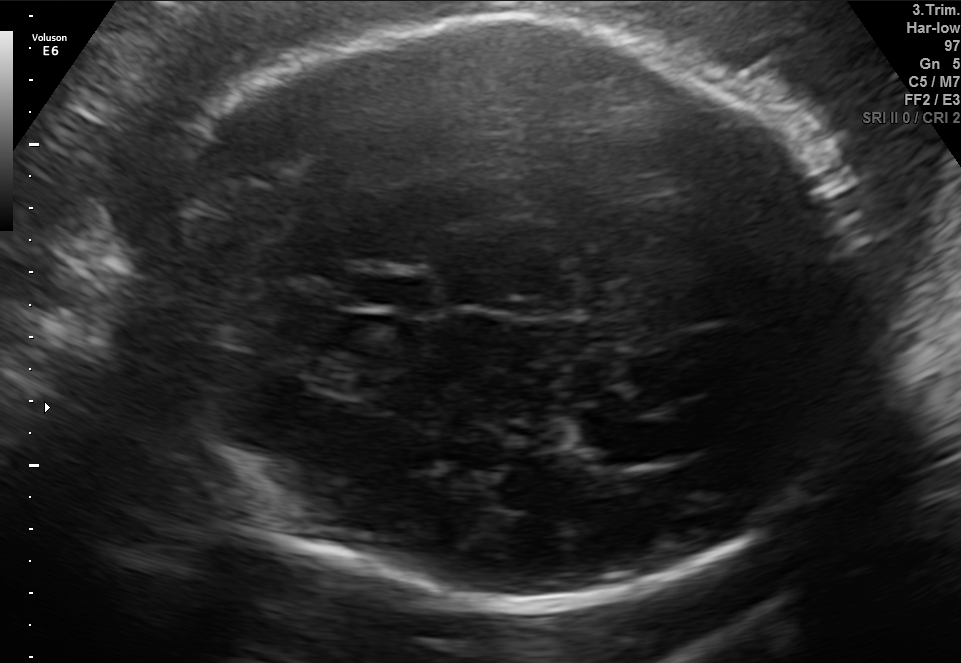
Fetal brain, trans-thalamic plane. Locate the fetal head and, if visible, the cavum septum pellucidum (CSP) and lateral ventricle (LV). Give bounding boxes as [x1,y1,x2,y2].

Head: [152,19,875,608]
CSP: [356,274,431,312]
Lateral ventricle: [580,414,692,469]